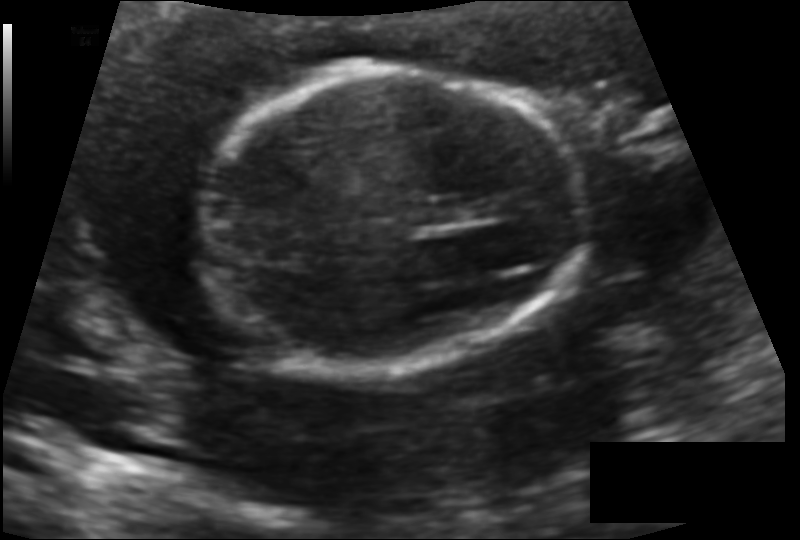
Estimate the fetal head circumference from this 2D ultrasound. Image width: 90.0 mm.

Head circumference: 123.3 mm.